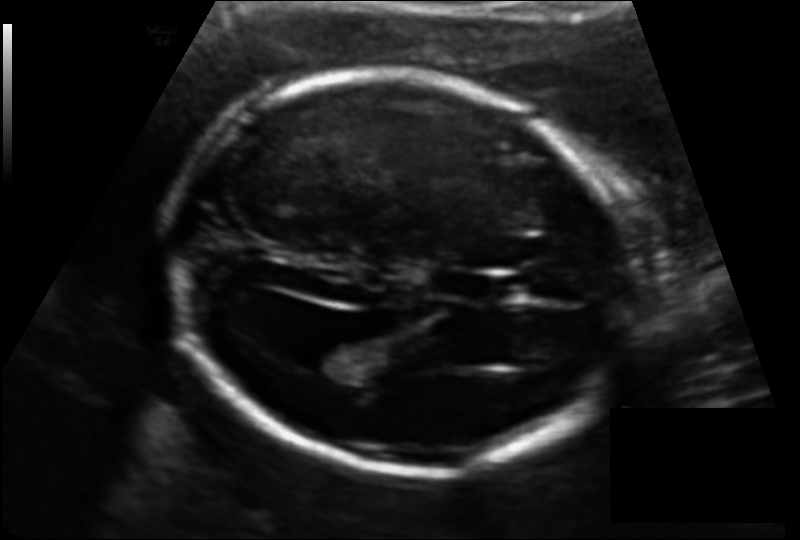
Fetal head ultrasound. Image width: 104.7 mm. Give [x1,y1,x2,y2] bounding boxes for each visible structure among: fetal head, CSP, LV.

Head: [163,75,636,471]
CSP: [436,267,508,304]
Lateral ventricle: [288,329,364,383]